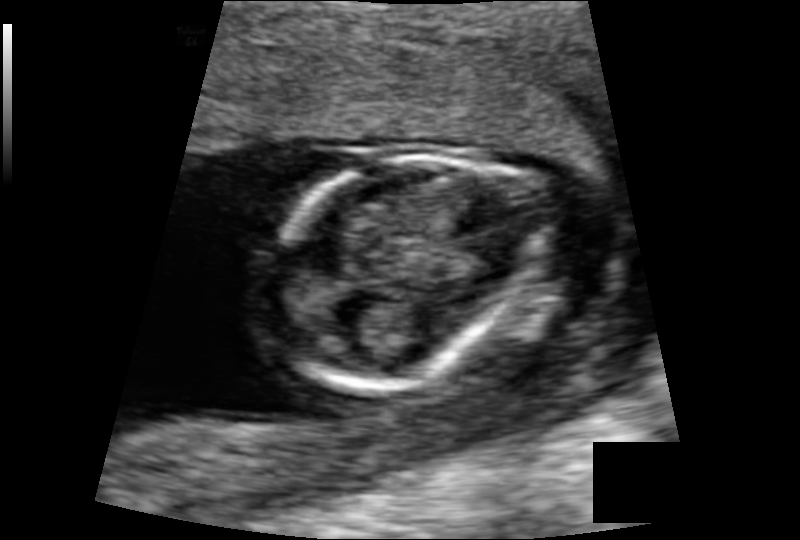
Fetal head ultrasound. Image width: 82.7 mm. Where is the fetal head?

Head bounding box: [267,156,533,390]